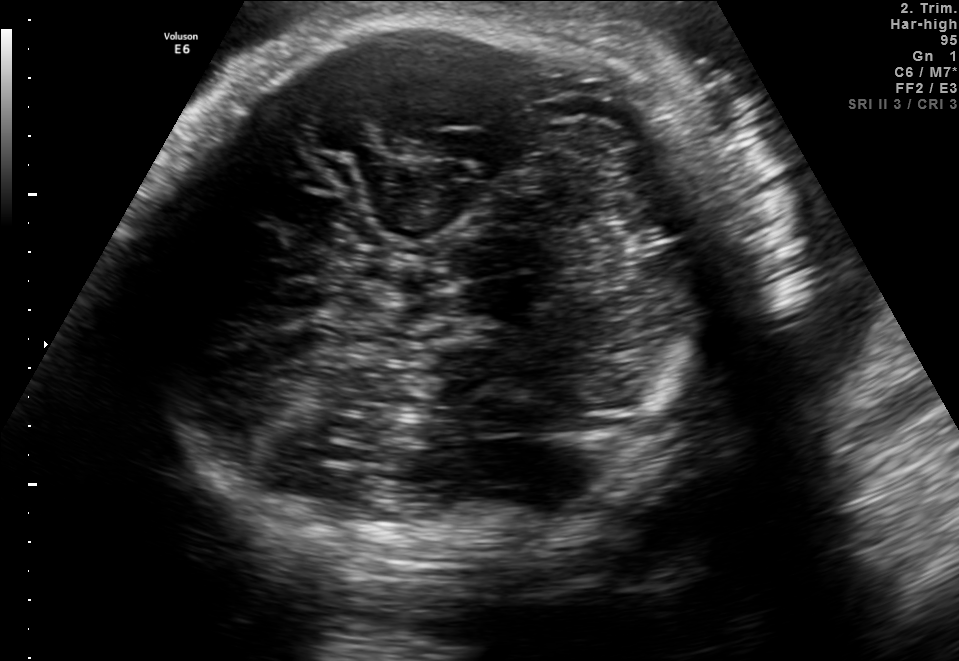
Fetal brain, trans-thalamic plane. Give [x1,y1,x2,y2] bounding boxes for each visible structure among: fetal head, CSP, LV.

Head: [133,15,742,570]